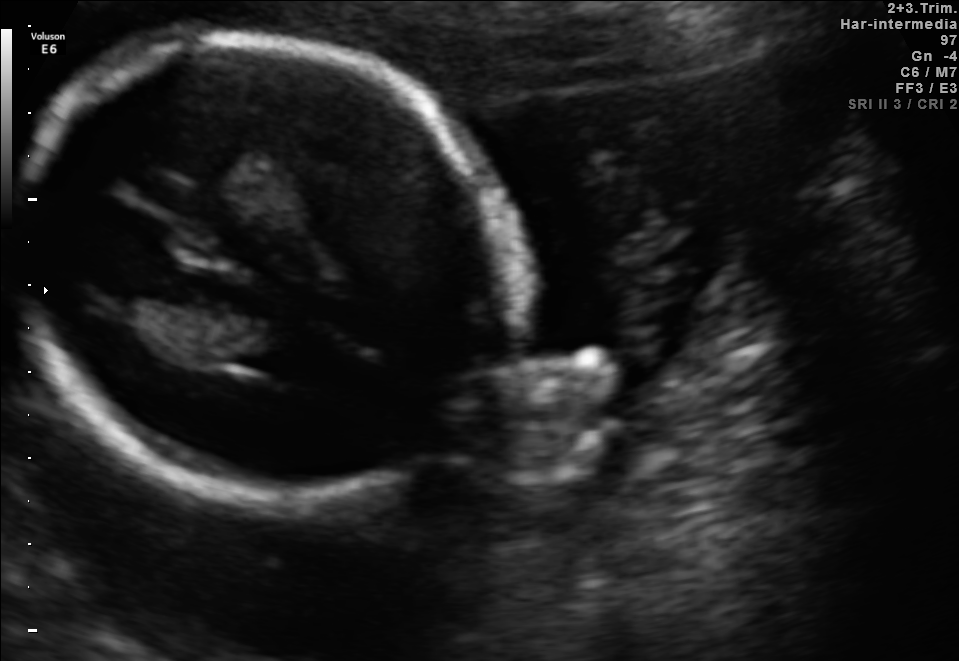
Which standard ultrasound plane is shown: fetal abdomen, fetal brain, fetal femur, fetal thorax, maternal cervix, or other? If it's fetal brain and one of the three standard brain planes (trans-thalamic, trans-cerebellum, trans-ventricular), name which.

Fetal brain